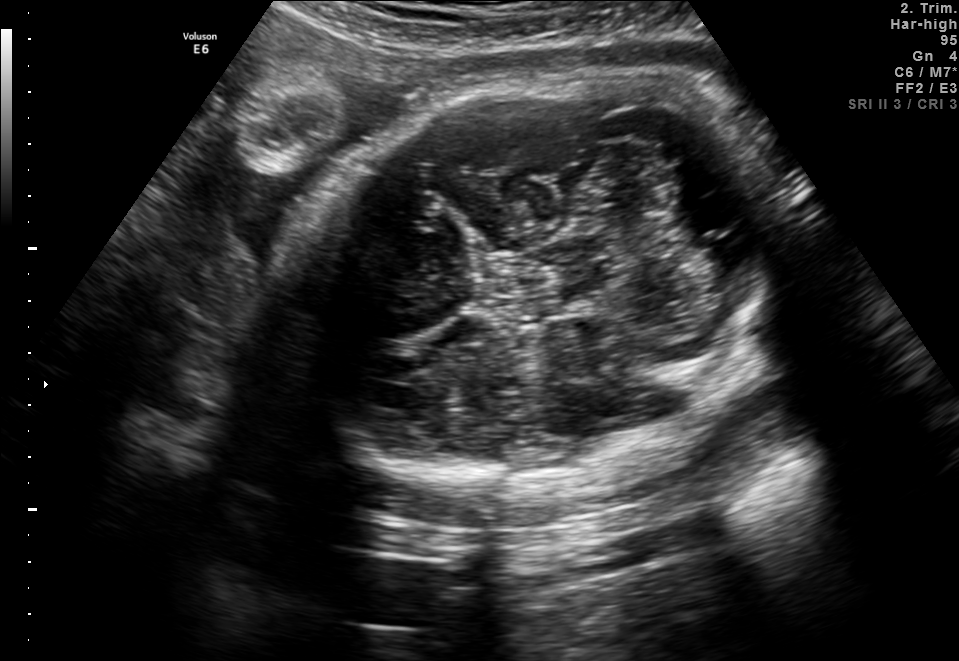
Fetal brain, trans-cerebellum plane. Locate the fetal head and, if visible, the cavum septum pellucidum (CSP) and lateral ventricle (LV). Give bounding boxes as [x1,y1,x2,y2].

Head: [286,73,805,490]